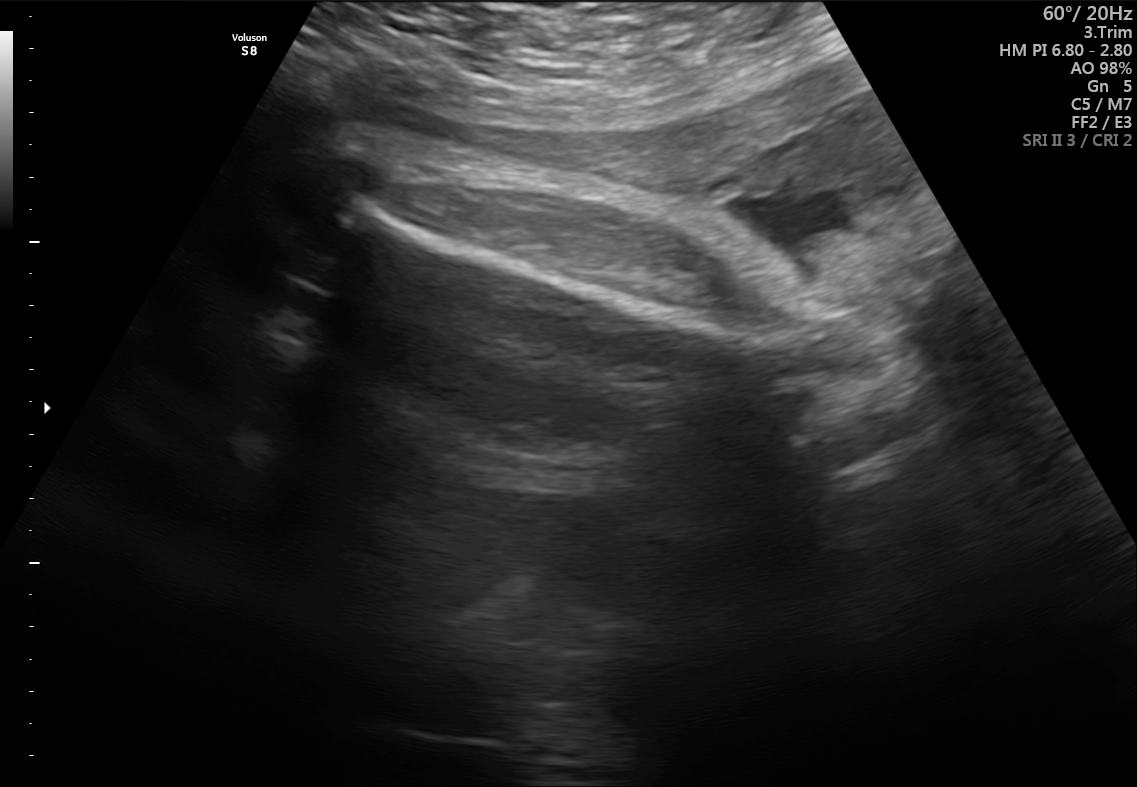
Classify this ultrasound image as one of these — fetal abdomen, fetal brain, fetal femur, fetal thorax, maternal cervix, or other. If it's fetal brain and one of the three standard brain planes (trans-thalamic, trans-cerebellum, trans-ventricular), name which.

Fetal femur